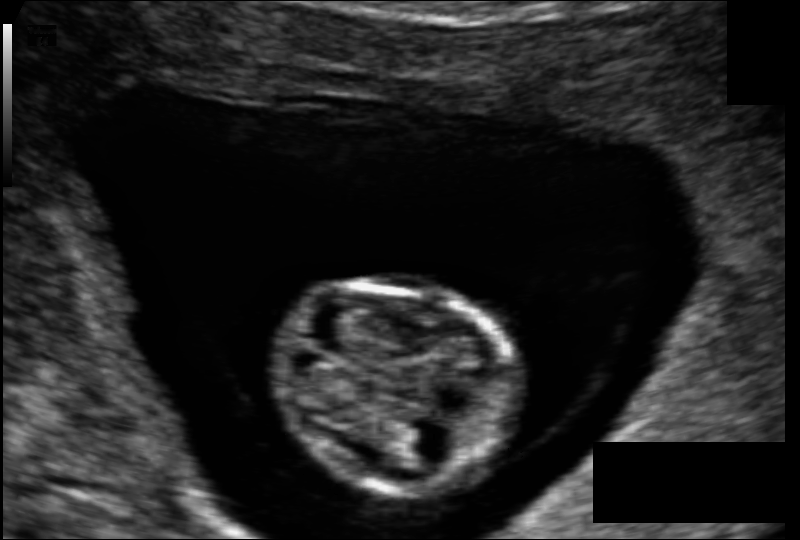
Estimate the fetal head circumference from this 2D ultrasound.

Head circumference: 65.8 mm (image width 71.4 mm).